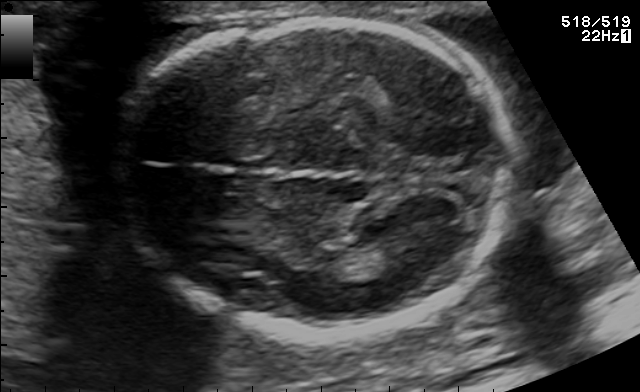
Fetal brain, trans-thalamic plane. Where is the fetal head?

Head bounding box: [121,17,514,335]